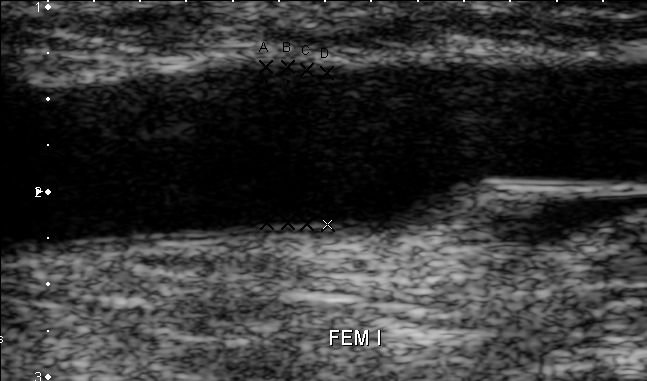
Classify this ultrasound image as one of these — fetal abdomen, fetal brain, fetal femur, fetal thorax, maternal cervix, or other. If it's fetal brain and one of the three standard brain planes (trans-thalamic, trans-cerebellum, trans-ventricular), name which.

Other